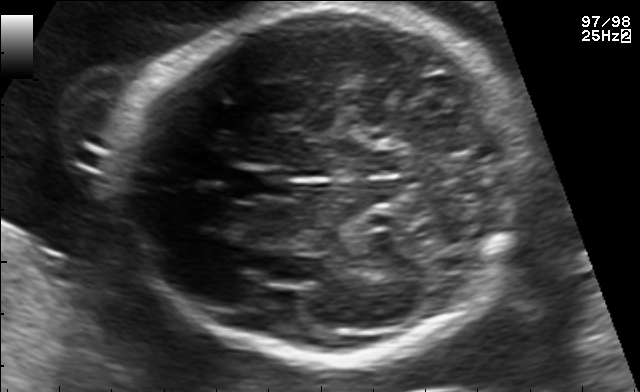
In this fetal brain, trans-thalamic plane, give bounding boxes for the head outline, cavum septum pellucidum (CSP), and lateral ventricle (LV), where visible.

Head: [121,7,527,359]
CSP: [228,171,289,197]